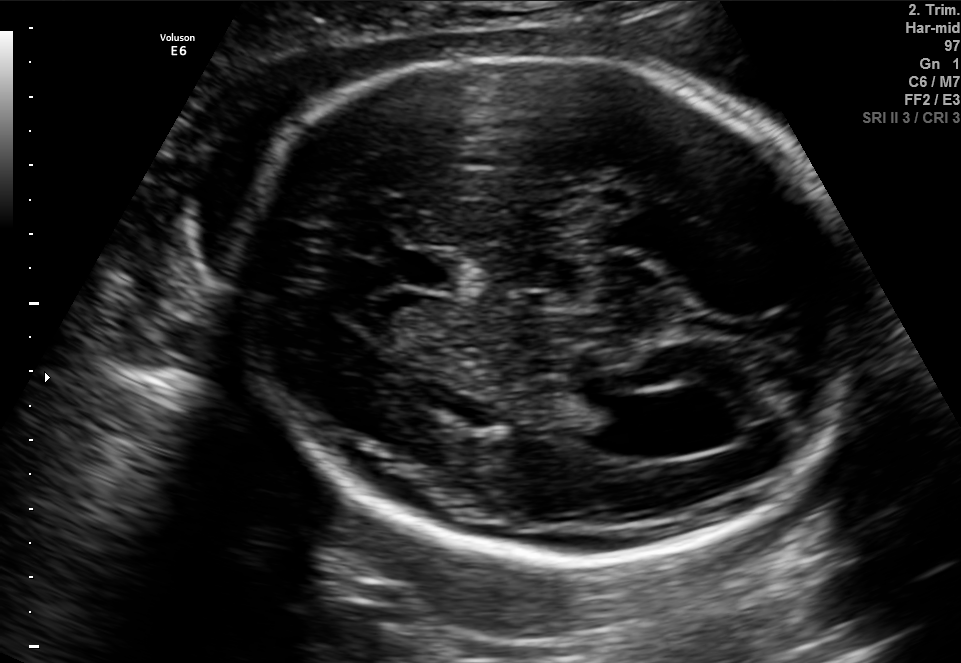
Fetal brain, trans-ventricular plane. Locate the fetal head.

Head: [221,53,870,564]